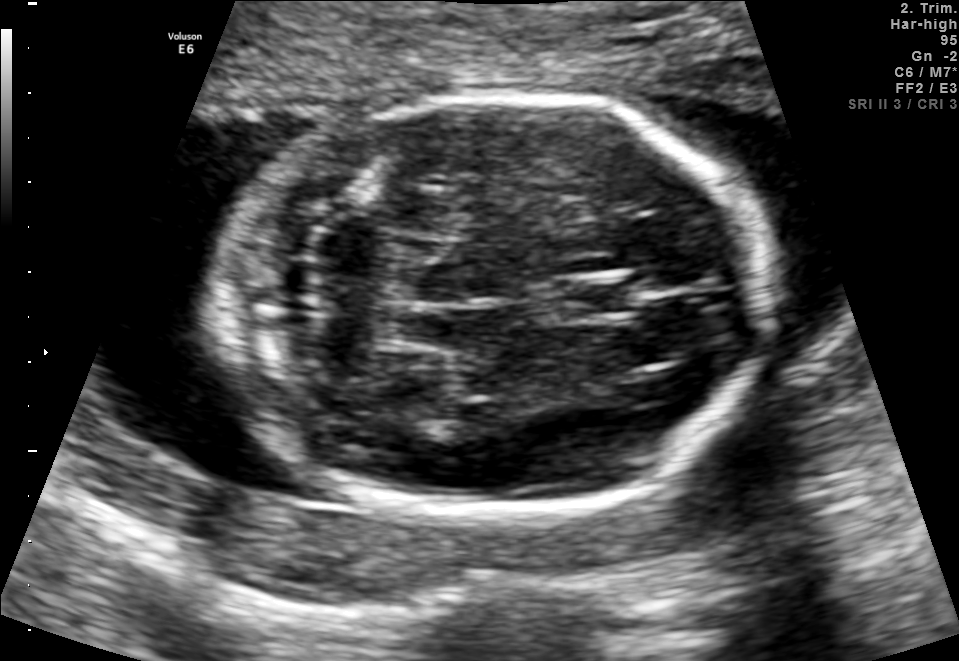
In this fetal brain, trans-cerebellum plane, give bounding boxes for the head outline, cavum septum pellucidum (CSP), and lateral ventricle (LV), where visible.

Head: [210,95,773,518]
CSP: [547,277,634,322]